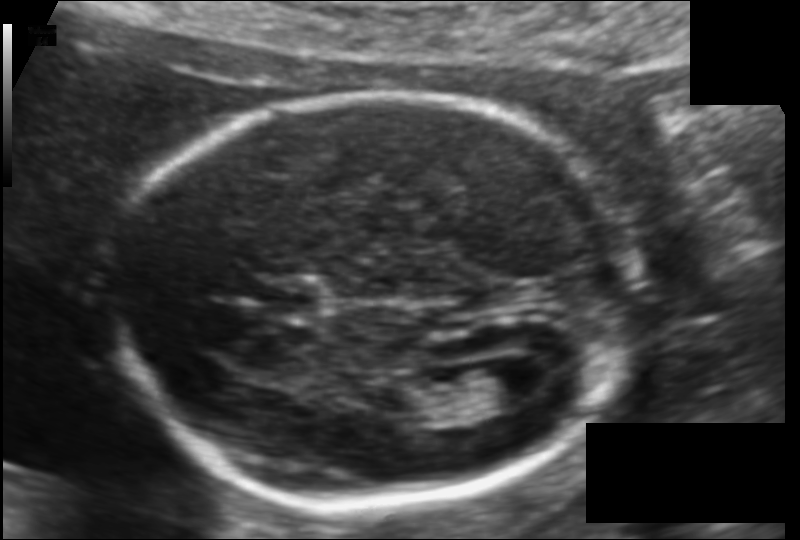
Measure the fetal head circumference shown in this ultrasound image. Image width: 92.0 mm.

Head circumference: 173.2 mm.